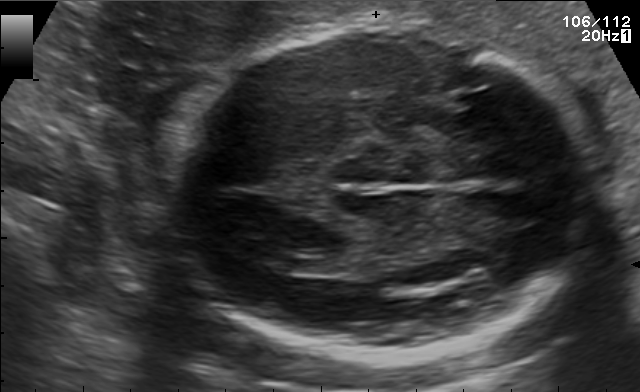
Fetal brain, trans-ventricular plane. Locate the lateral ventricle.

Lateral ventricle: [270,255,306,274]